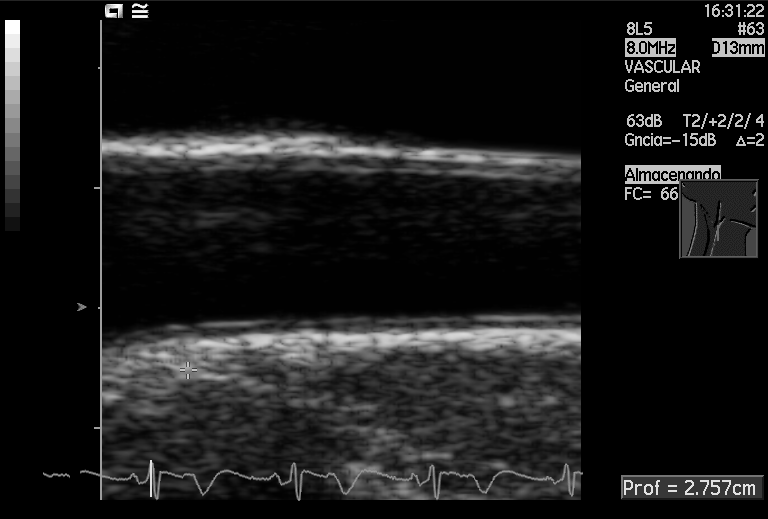
This is a 2D ultrasound frame. Does it show fetal abdomen, fetal brain, fetal femur, fetal thorax, maternal cervix, or other? If it's fetal brain and one of the three standard brain planes (trans-thalamic, trans-cerebellum, trans-ventricular), name which.

Other